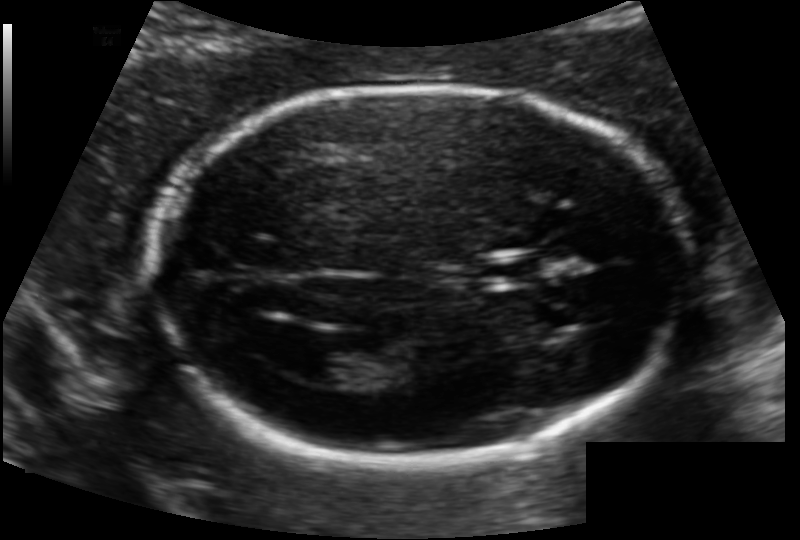
In this fetal head ultrasound, give the bounding box of the lateral ventricle. Image width: 94.1 mm.

[294,345,364,387]